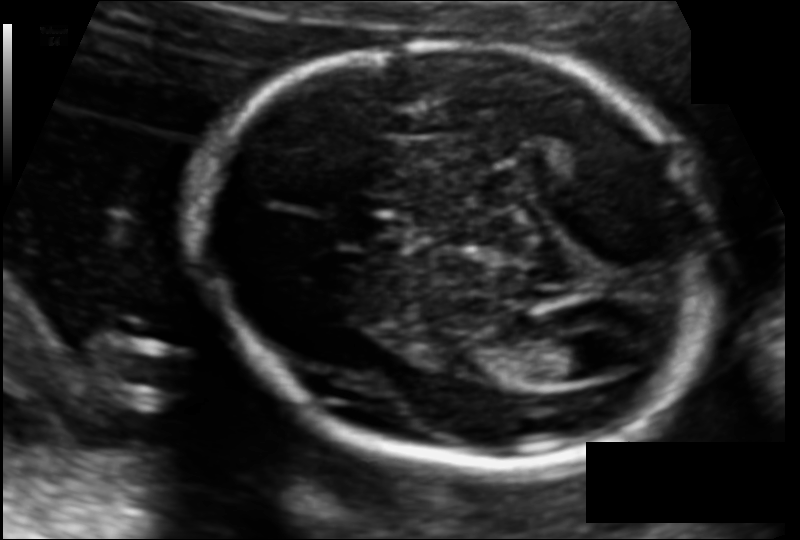
Fetal head ultrasound. Image width: 87.7 mm. Locate the lateral ventricle.

Lateral ventricle: [525,328,614,386]